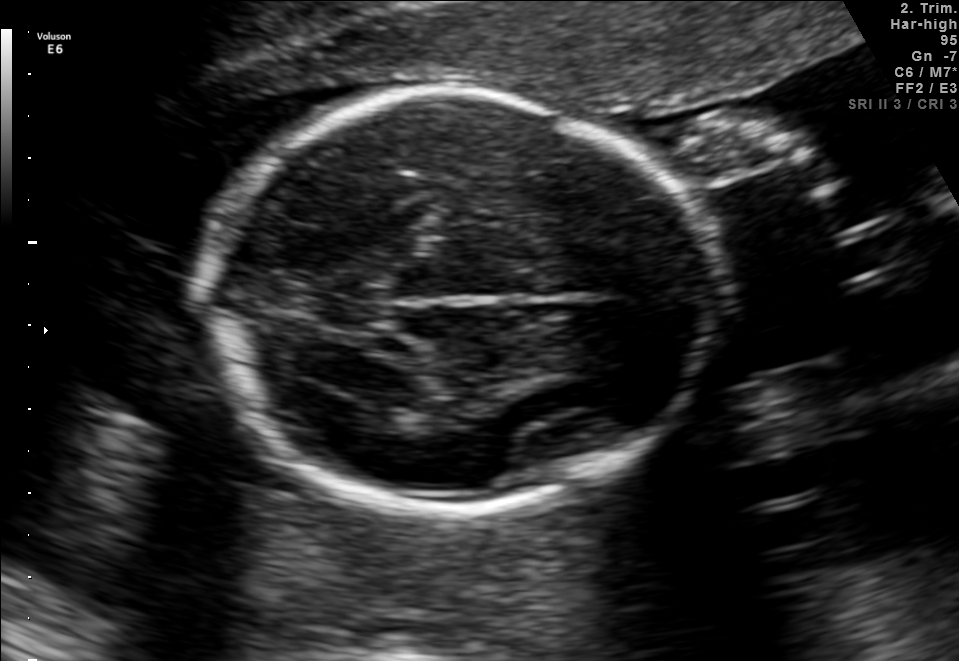
Fetal brain, trans-thalamic plane. Locate the fetal head.

Head: [202,93,711,508]